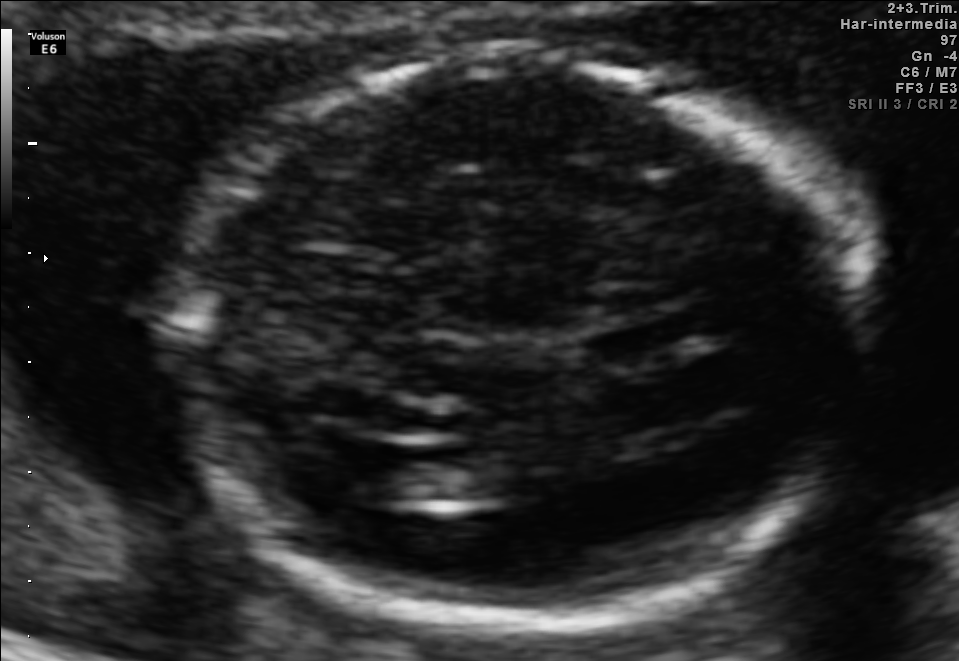
In this fetal brain, trans-ventricular plane, give the bounding box of the fetal head.

[152,35,897,632]